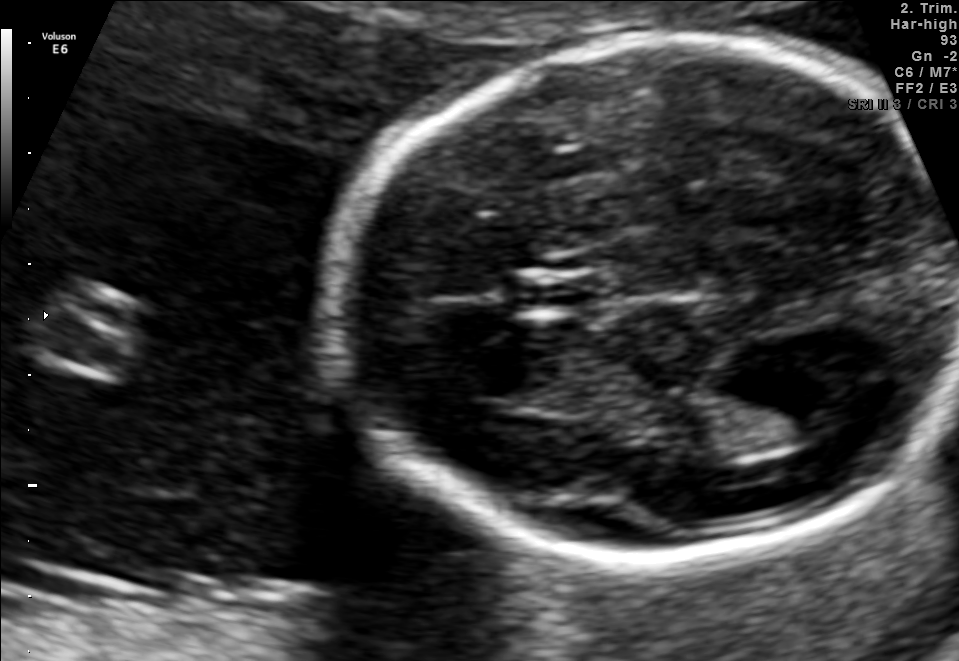
In this fetal brain, trans-thalamic plane, give bounding boxes for the head outline, cavum septum pellucidum (CSP), and lateral ventricle (LV), where visible.

Head: [334,34,951,557]
CSP: [512,273,602,311]
Lateral ventricle: [696,373,843,467]